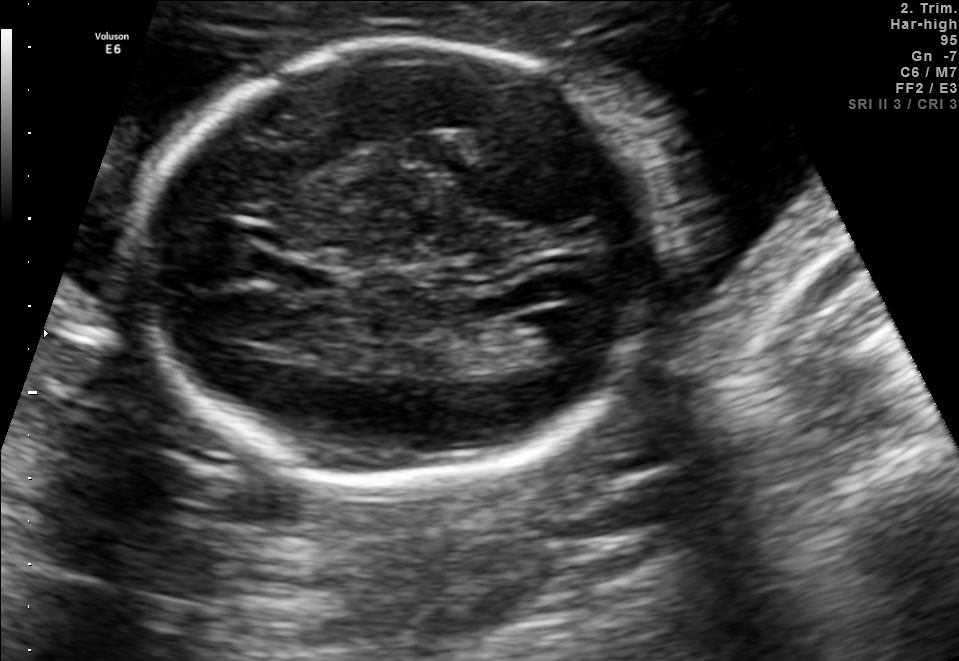
Fetal brain, trans-ventricular plane. Locate the lateral ventricle.

Lateral ventricle: [519,298,614,362]